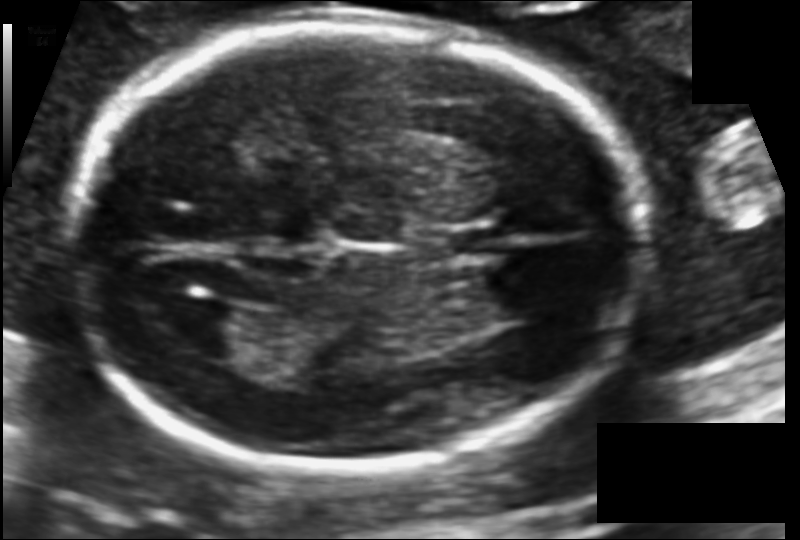
In this fetal head ultrasound, give the bounding box of the fetal head. Image width: 90.1 mm.

[63,25,650,471]